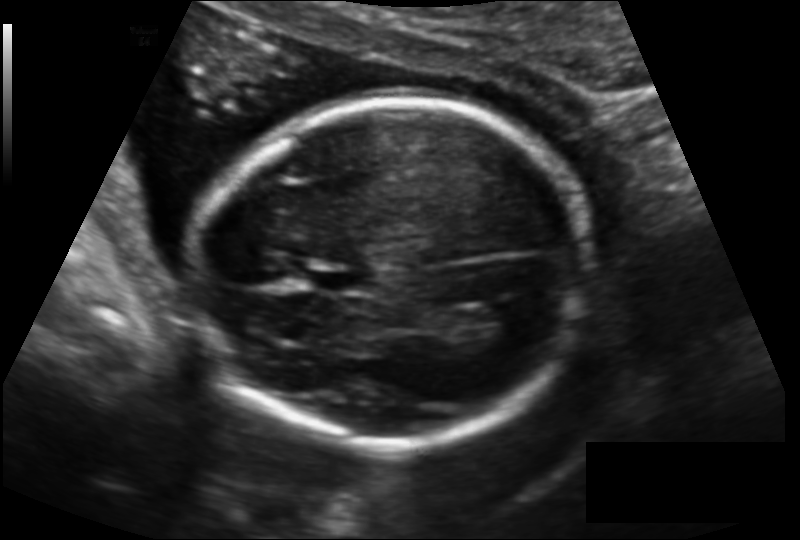
Fetal head ultrasound. Image width: 111.8 mm. Where is the cavum septum pellucidum?

CSP bounding box: [309,264,370,297]